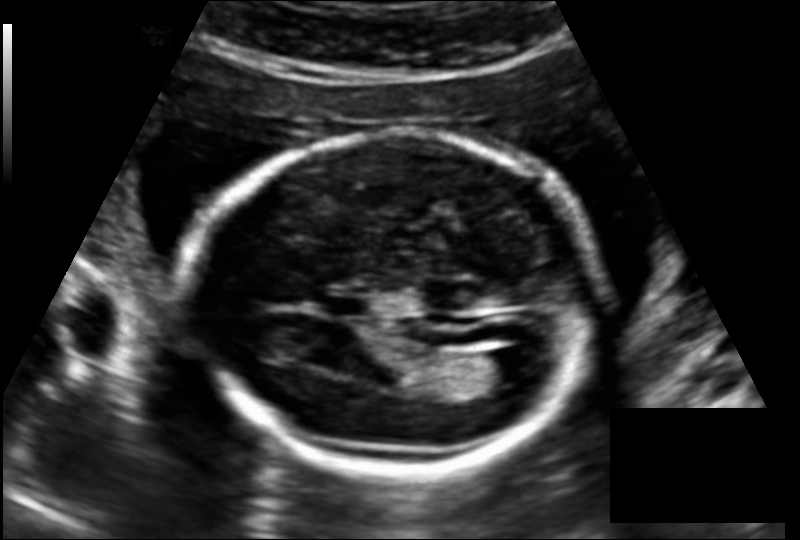
Estimate the fetal head circumference from this 2D ultrasound.

Head circumference: 181.1 mm (image width 115.9 mm).